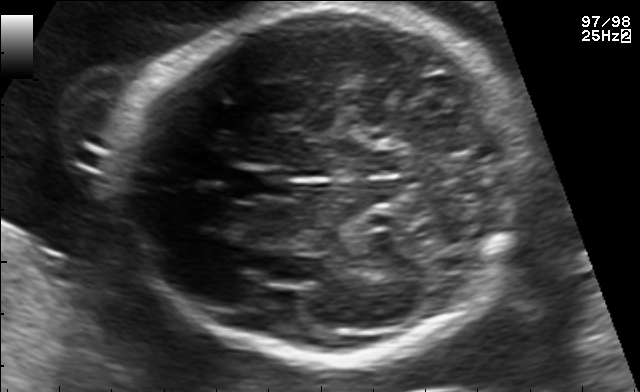
Classify this ultrasound image as one of these — fetal abdomen, fetal brain, fetal femur, fetal thorax, maternal cervix, or other. If it's fetal brain and one of the three standard brain planes (trans-thalamic, trans-cerebellum, trans-ventricular), name which.

Fetal brain (trans-thalamic plane)